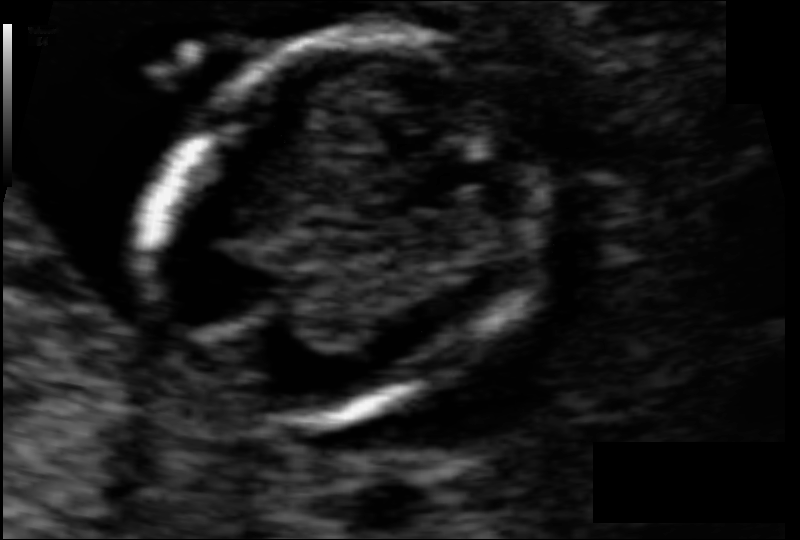
Fetal head ultrasound. Image width: 48.5 mm. Where is the fetal head?

Head bounding box: [148,37,539,418]